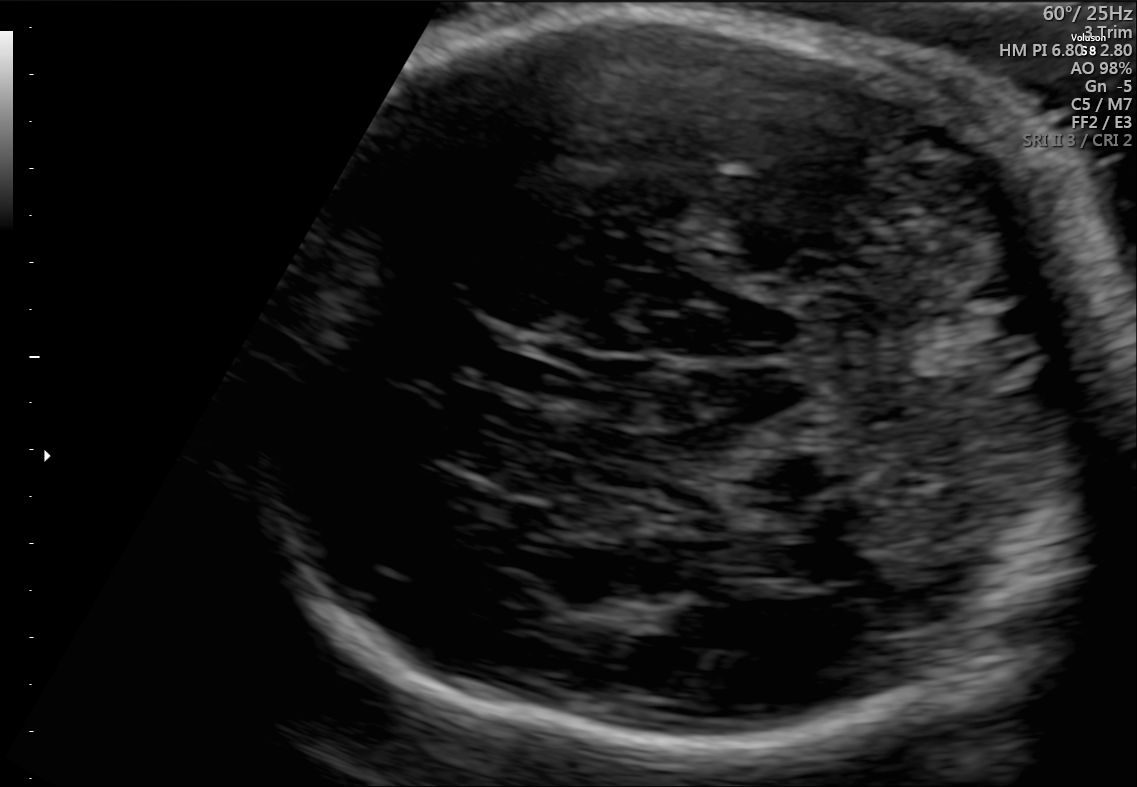
Fetal brain, trans-cerebellum plane. Locate the fetal head and, if visible, the cavum septum pellucidum (CSP) and lateral ventricle (LV). Give bounding boxes as [x1,y1,x2,y2].

Head: [286,14,1105,758]